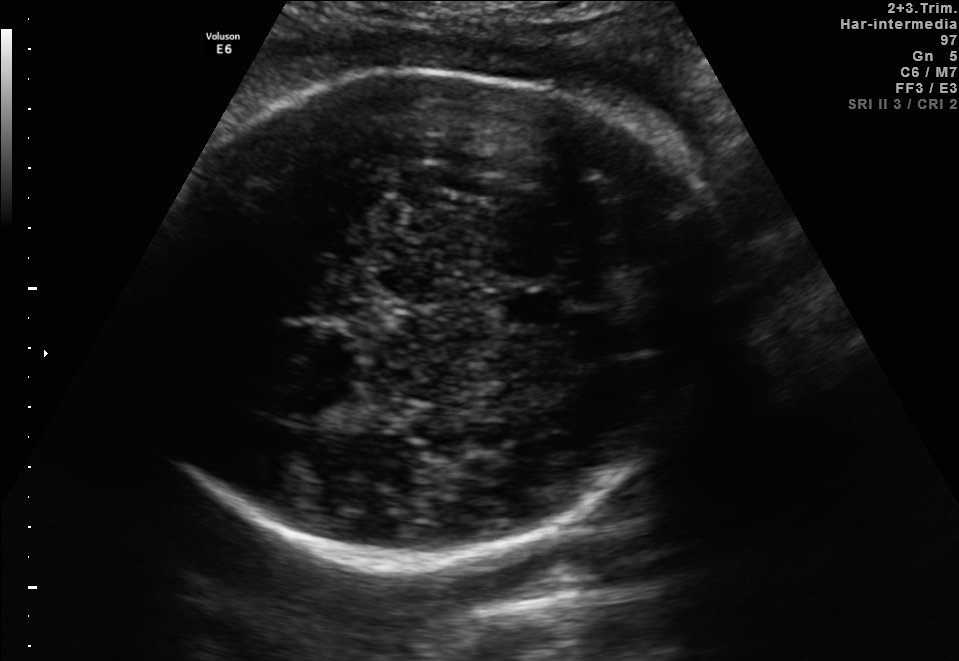
Fetal brain, trans-thalamic plane. Locate the fetal head.

Head: [139,75,726,572]